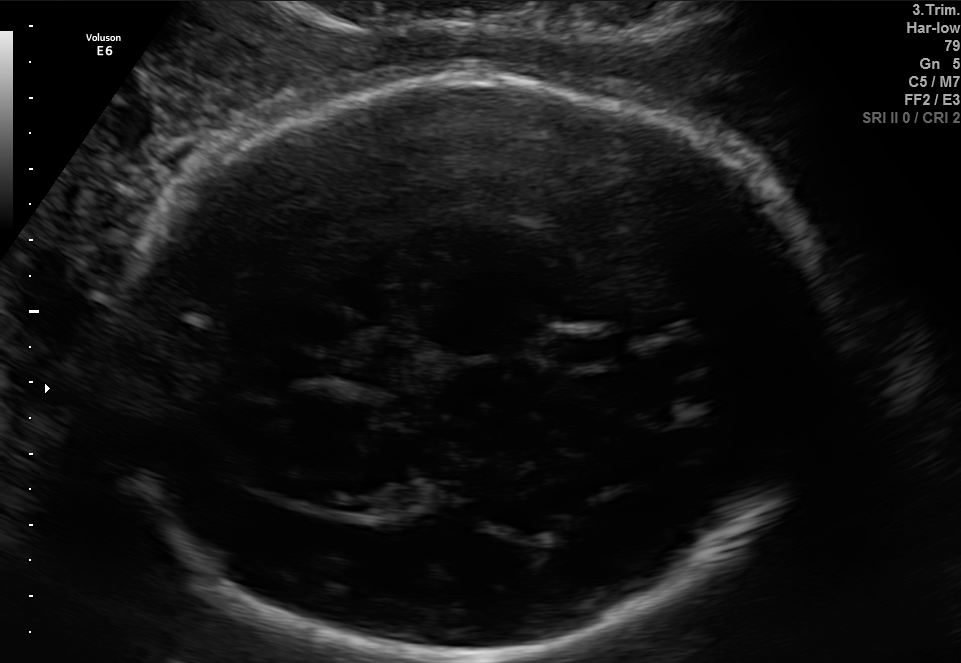
Fetal brain, trans-thalamic plane. Locate the cavum septum pellucidum.

CSP: [552,336,615,360]